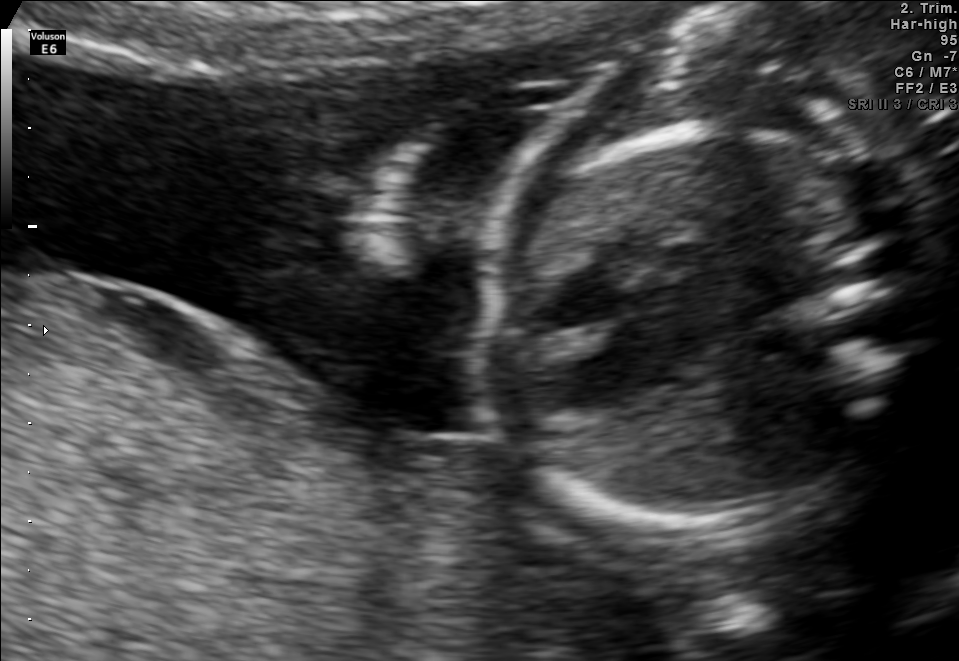
Classify this ultrasound image as one of these — fetal abdomen, fetal brain, fetal femur, fetal thorax, maternal cervix, or other. If it's fetal brain and one of the three standard brain planes (trans-thalamic, trans-cerebellum, trans-ventricular), name which.

Fetal brain (trans-thalamic plane)